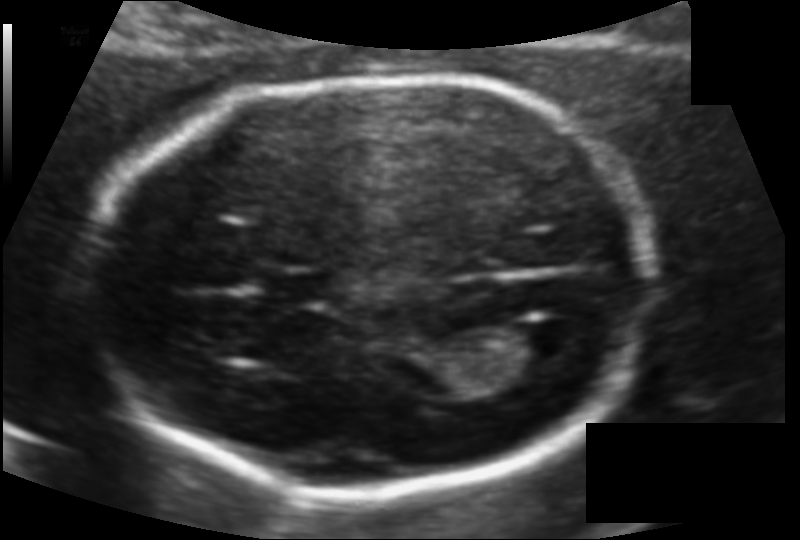
What is the fetal head circumference? Image width is 85.2 mm.

166.7 mm